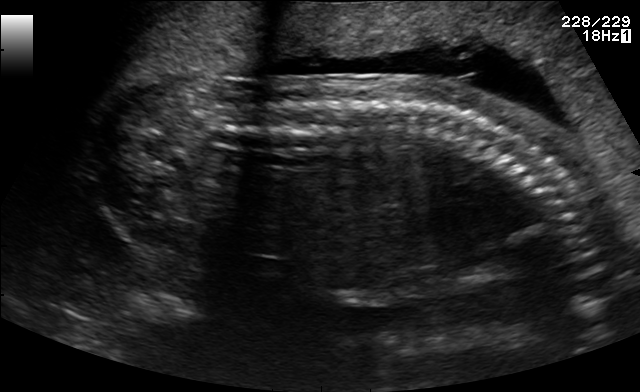
Classify this ultrasound image as one of these — fetal abdomen, fetal brain, fetal femur, fetal thorax, maternal cervix, or other. If it's fetal brain and one of the three standard brain planes (trans-thalamic, trans-cerebellum, trans-ventricular), name which.

Other